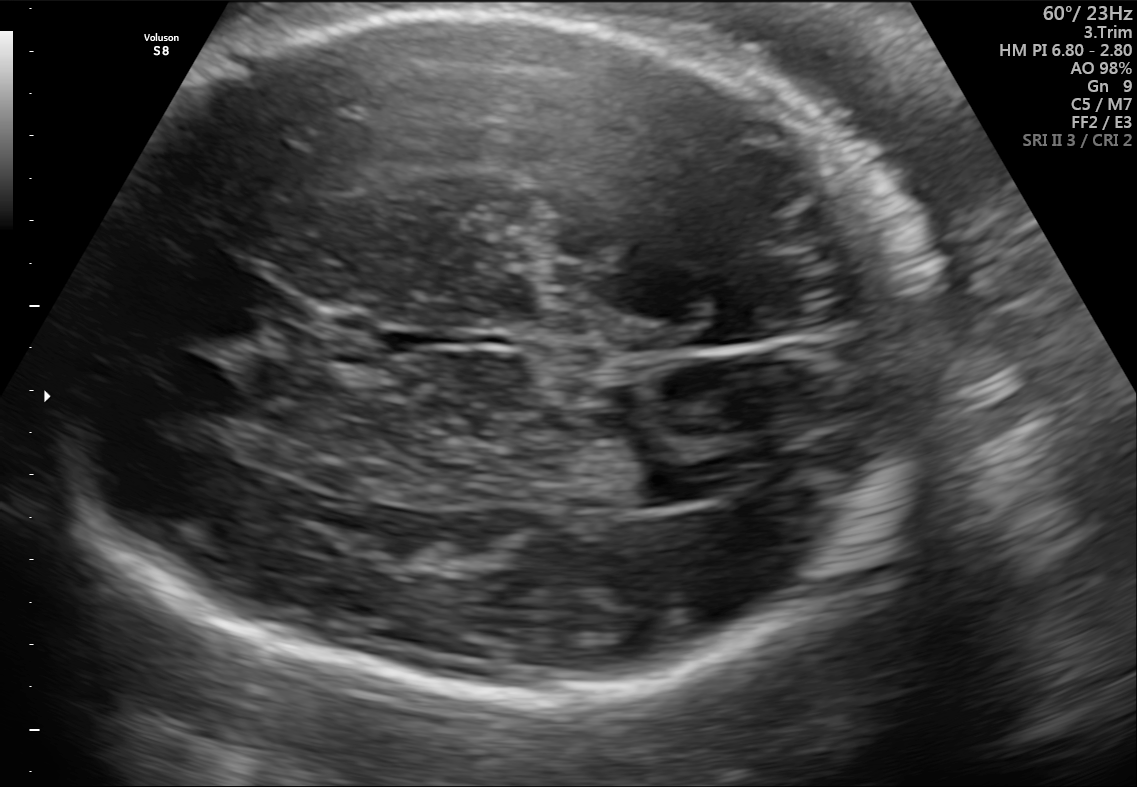
Fetal brain, trans-ventricular plane. Where is the fetal head?

Head bounding box: [76,8,928,693]